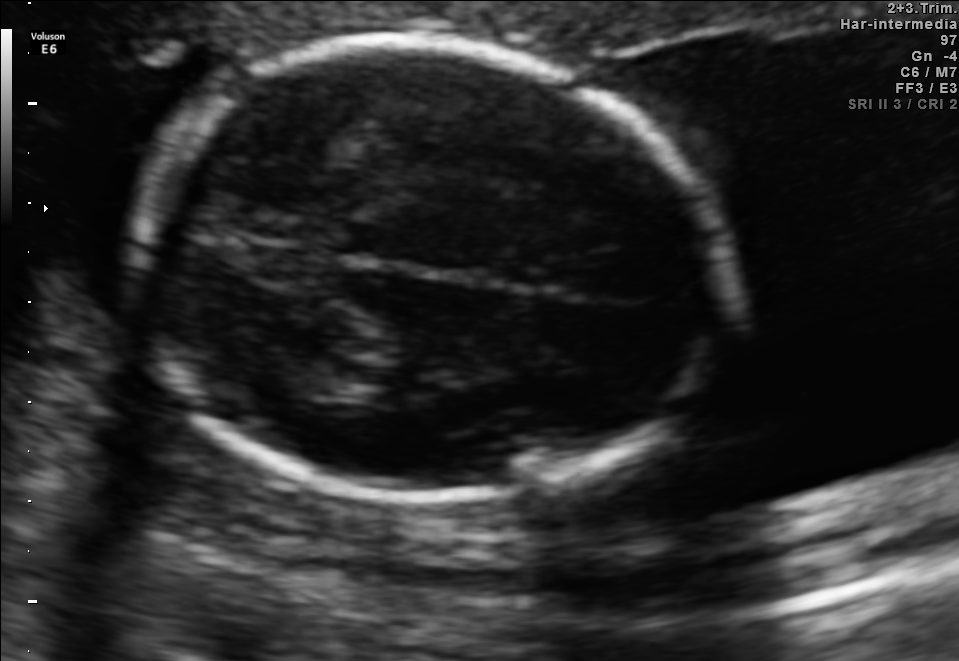
In this fetal brain, trans-thalamic plane, give the bounding box of the fetal head.

[137,41,716,498]